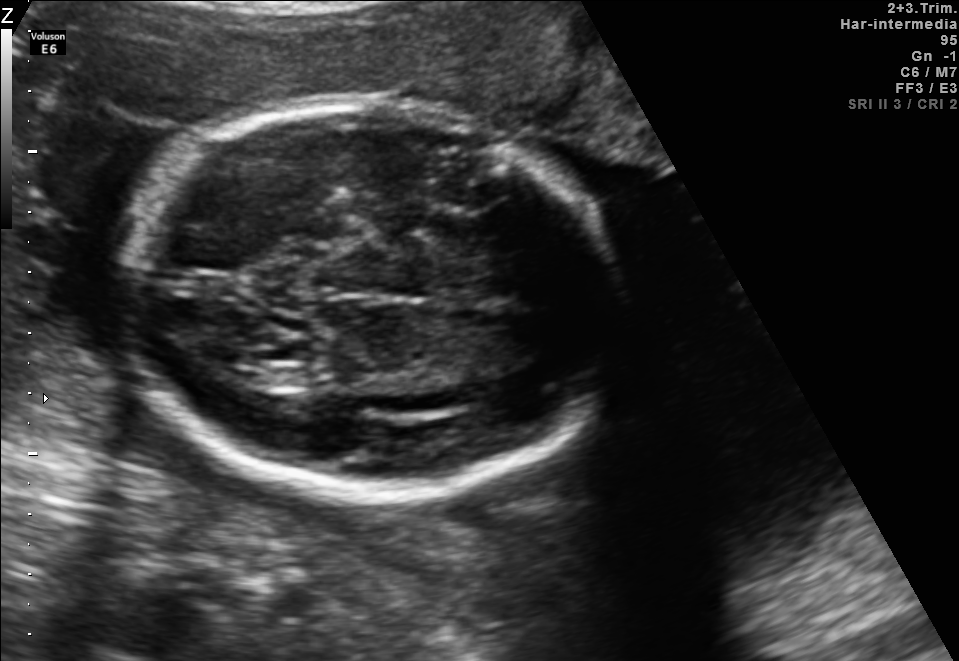
Fetal brain, trans-thalamic plane. Locate the fetal head and, if visible, the cavum septum pellucidum (CSP) and lateral ventricle (LV). Give bounding boxes as [x1,y1,x2,y2].

Head: [118,103,615,498]
Lateral ventricle: [228,358,277,389]